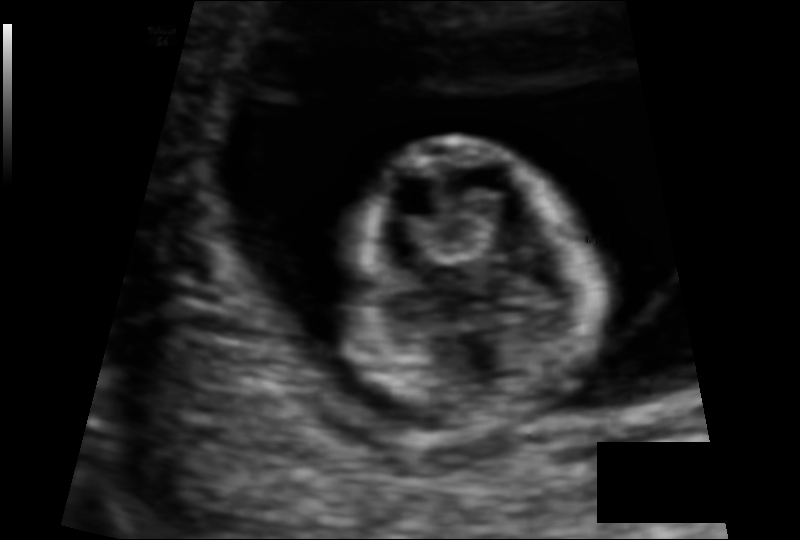
Fetal head ultrasound. Image width: 70.2 mm. Where is the fetal head?

Head bounding box: [349,138,596,428]